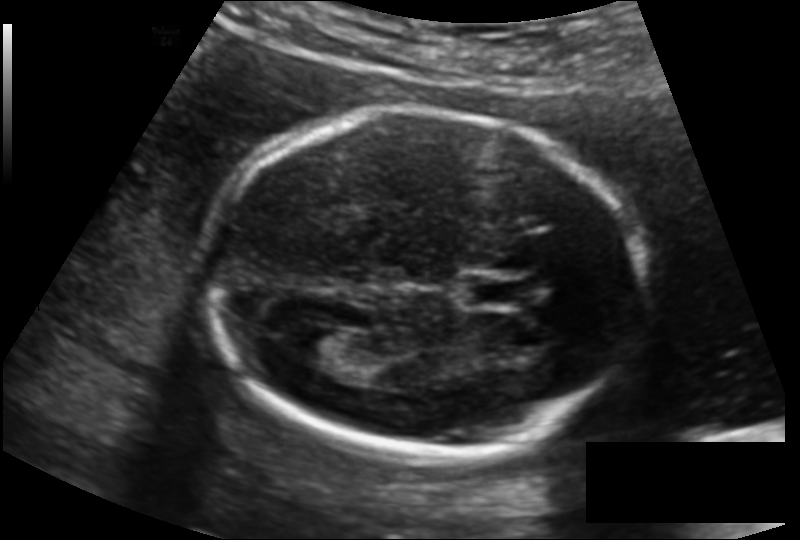
Fetal head ultrasound. Image width: 107.6 mm. Locate the lateral ventricle.

Lateral ventricle: [285,317,357,374]